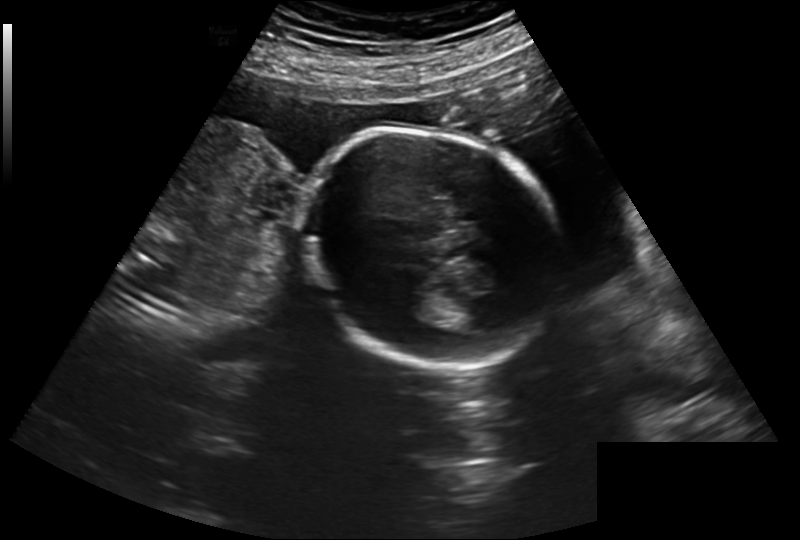
Fetal head ultrasound. Image width: 207.9 mm. Where is the fetal head?

Head bounding box: [301,128,557,368]